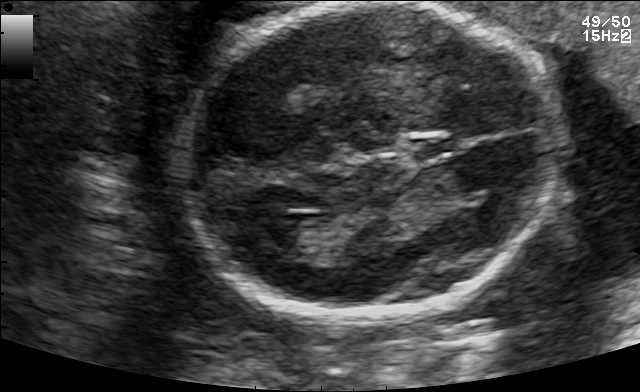
In this fetal brain, trans-ventricular plane, give bounding boxes for the head outline, cavum septum pellucidum (CSP), and lateral ventricle (LV), where visible.

Head: [168,1,566,329]
CSP: [407,133,462,162]